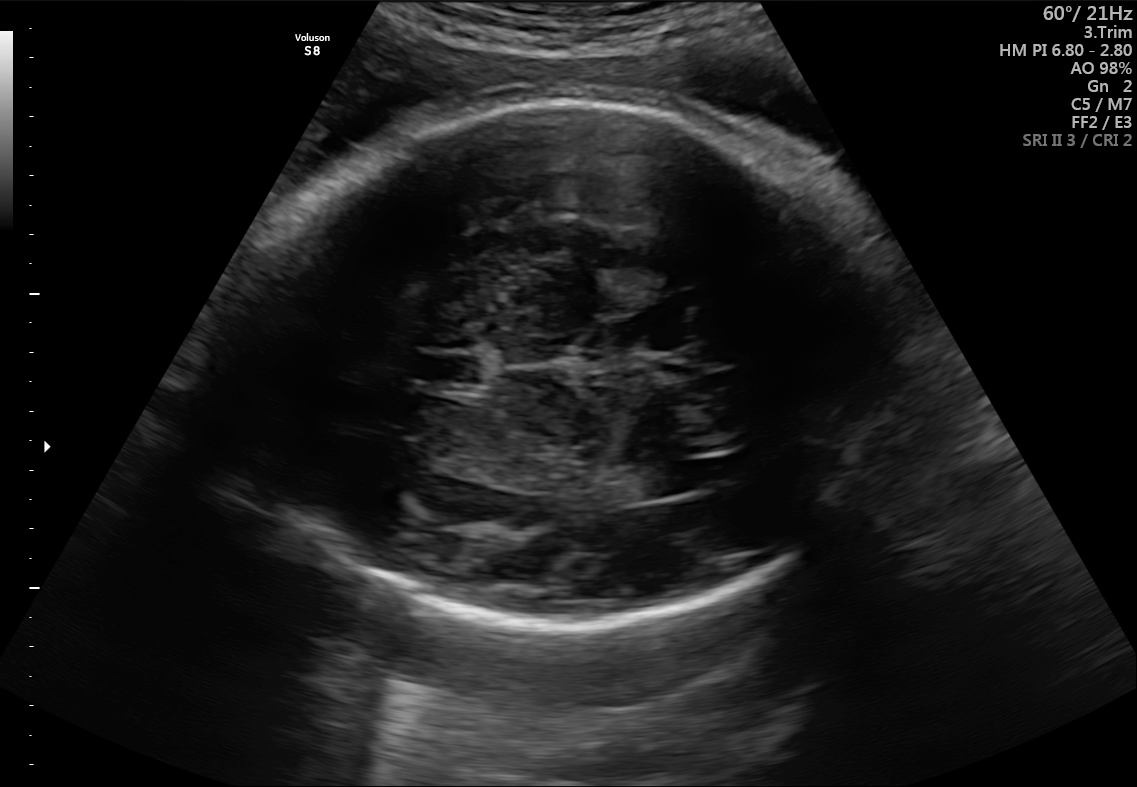
Fetal brain, trans-ventricular plane. Where is the cavum septum pellucidum?

CSP bounding box: [423,354,481,384]